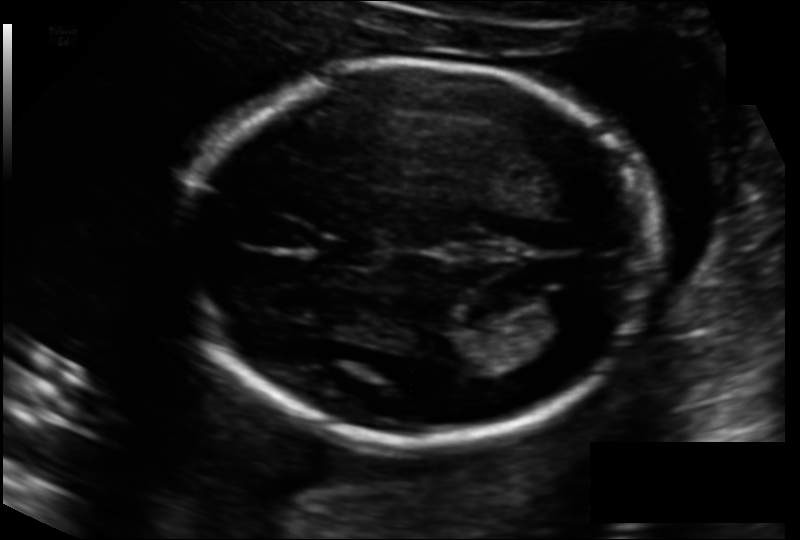
In this fetal head ultrasound, give the bounding box of the cavum septum pellucidum. Image width: 106.6 mm.

[319,234,381,270]